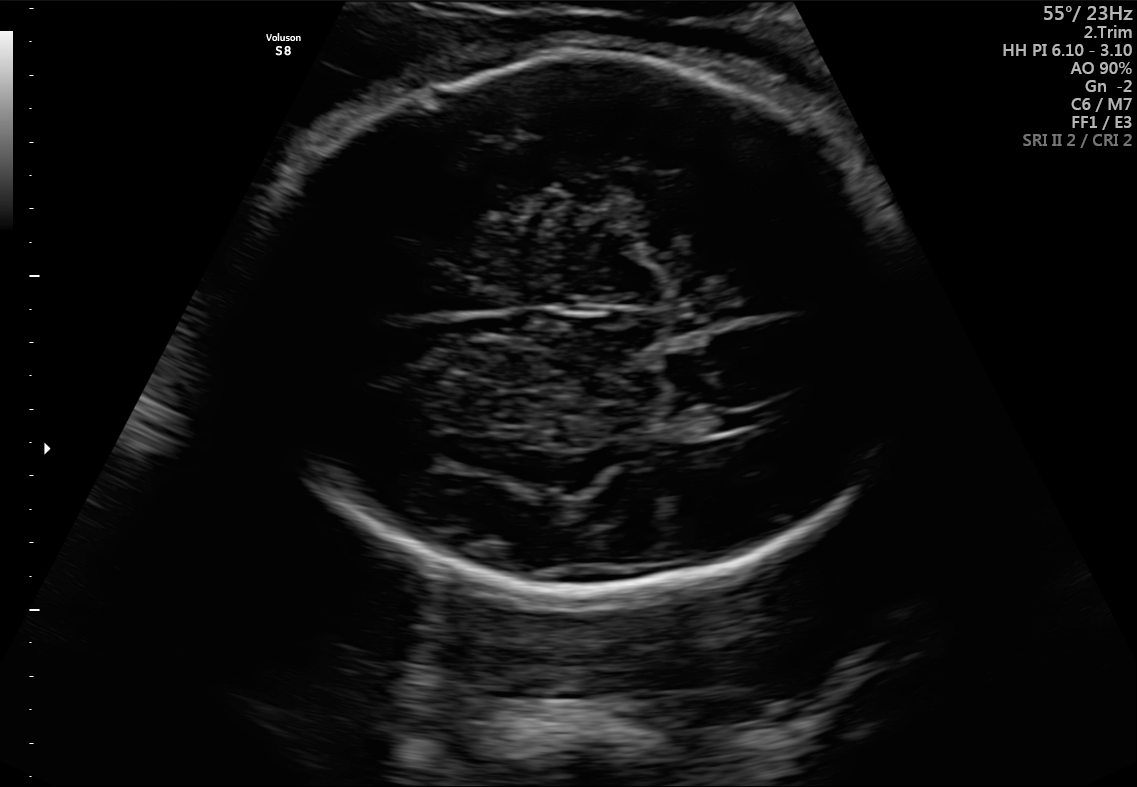
In this fetal brain, trans-ventricular plane, give bounding boxes for the head outline, cavum septum pellucidum (CSP), and lateral ventricle (LV), where visible.

Head: [251,48,916,599]